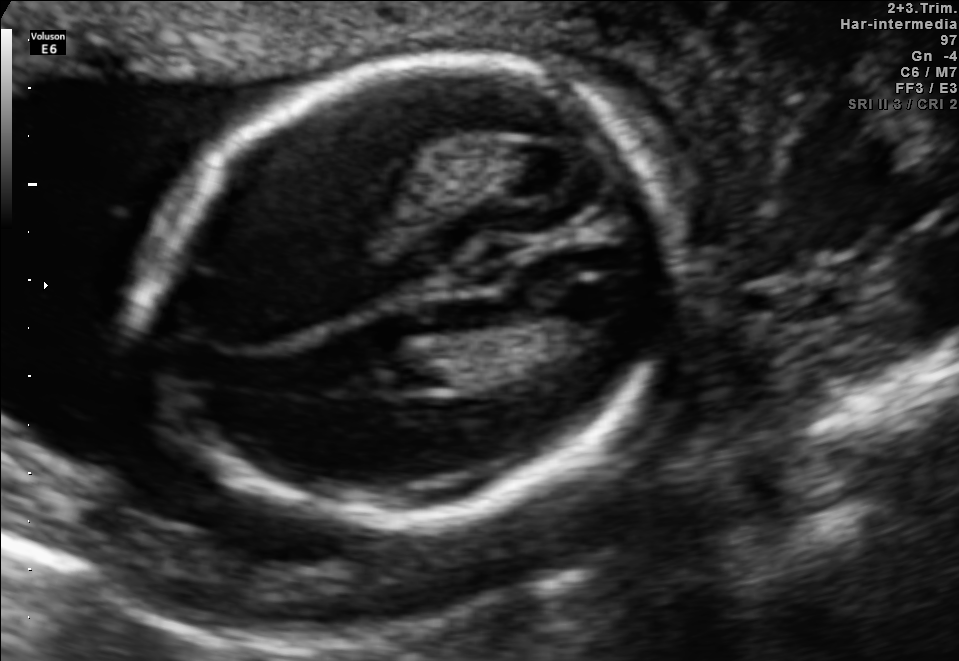
Fetal brain, trans-thalamic plane. Give [x1,y1,x2,y2] bounding boxes for each visible structure among: fetal head, CSP, LV.

Head: [140,63,677,526]